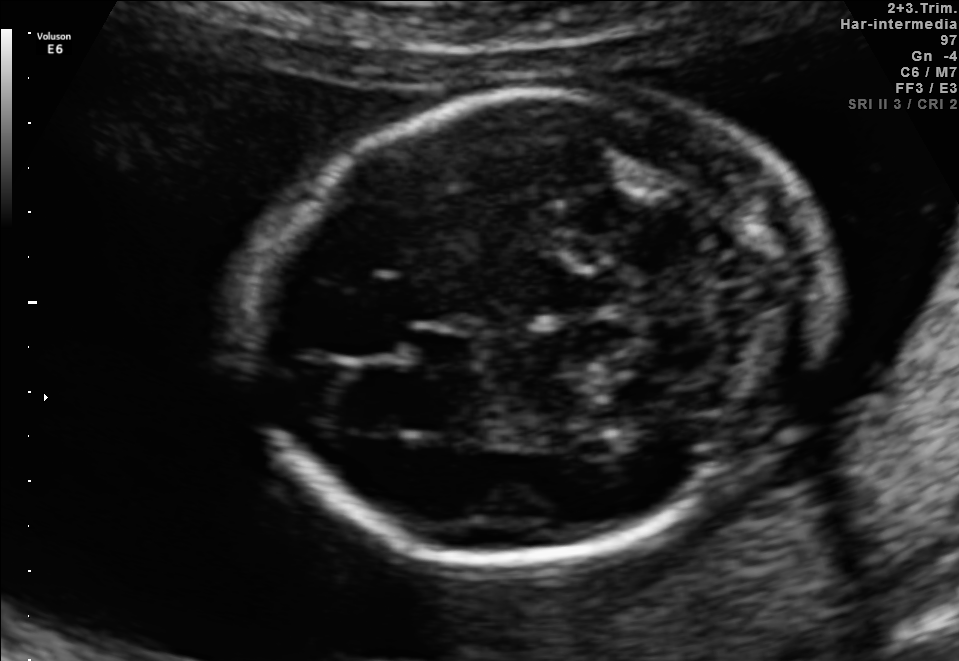
Fetal brain, trans-cerebellum plane. Locate the fetal head.

Head: [253,89,826,562]